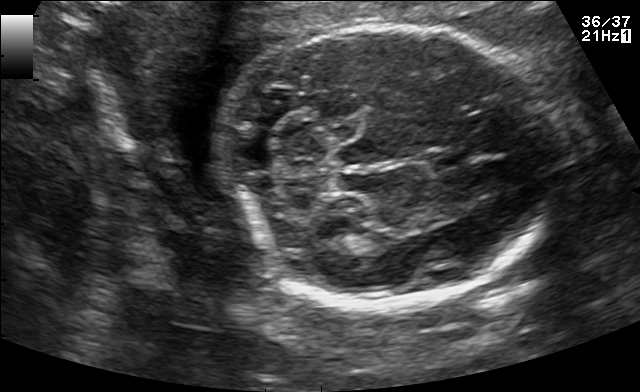
Fetal brain, trans-cerebellum plane. Locate the fetal head and, if visible, the cavum septum pellucidum (CSP) and lateral ventricle (LV). Give bounding boxes as [x1,y1,x2,y2].

Head: [220,25,558,305]
CSP: [422,138,479,175]